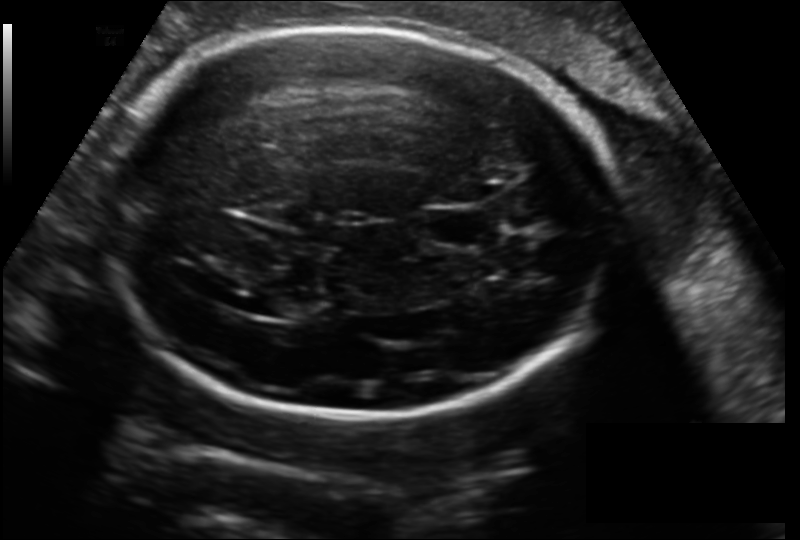
What is the fetal head circumference? Image width is 142.1 mm.

259.5 mm